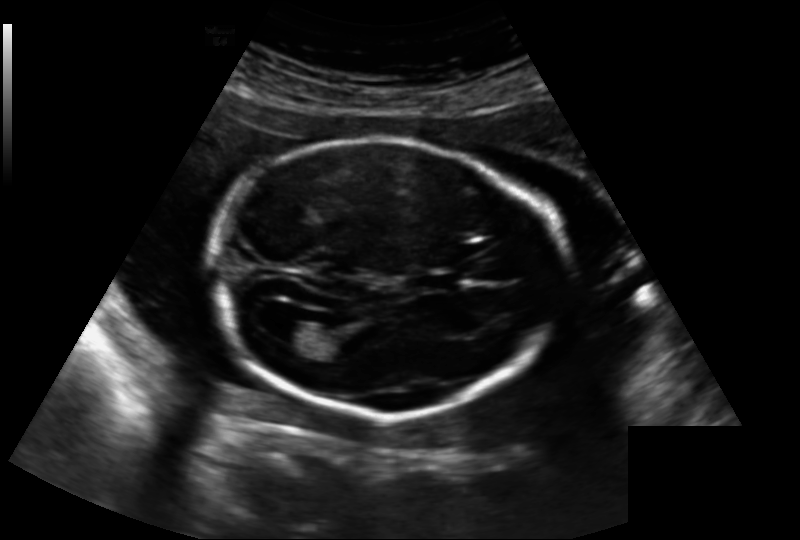
Fetal head ultrasound. Image width: 150.3 mm. Give [x1,y1,x2,y2] bounding boxes for each visible structure among: fetal head, CSP, LV.

Head: [210,139,563,416]
CSP: [418,271,460,291]
Lateral ventricle: [272,317,319,350]